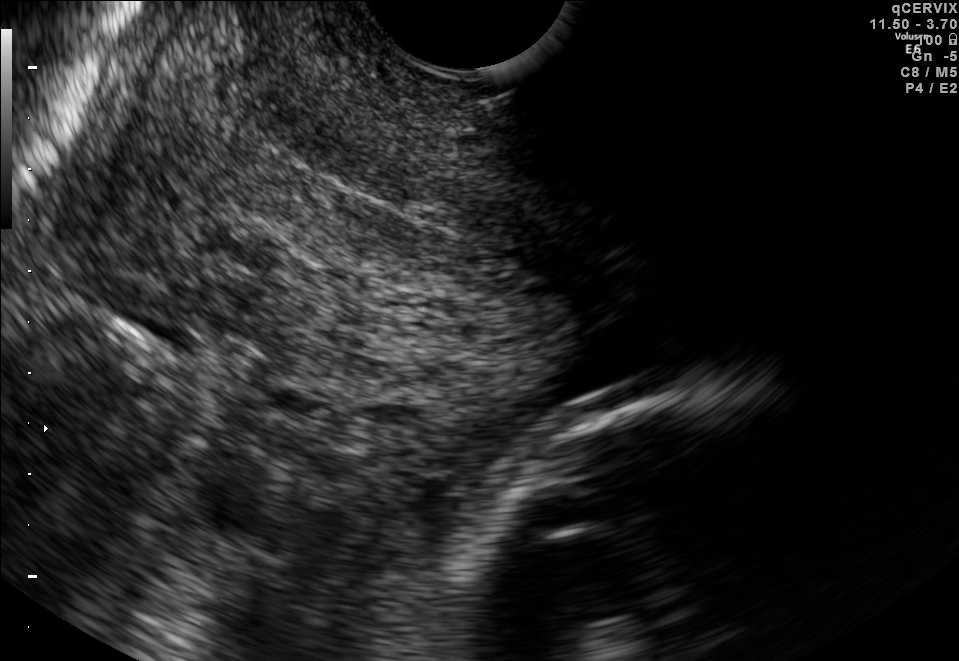
Which standard ultrasound plane is shown: fetal abdomen, fetal brain, fetal femur, fetal thorax, maternal cervix, or other? If it's fetal brain and one of the three standard brain planes (trans-thalamic, trans-cerebellum, trans-ventricular), name which.

Maternal cervix